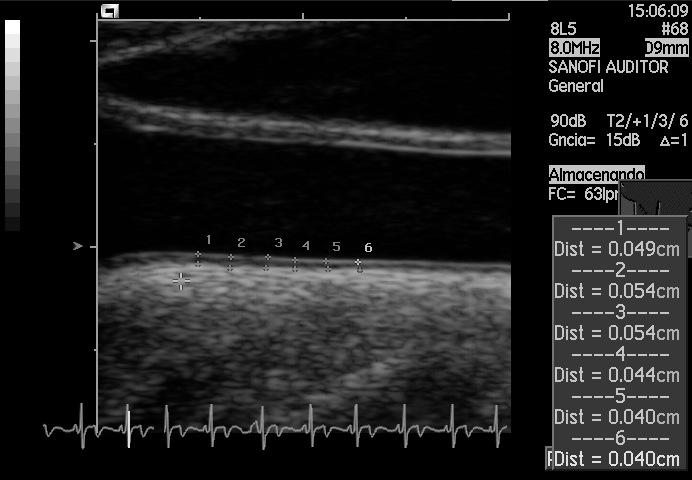
Classify this ultrasound image as one of these — fetal abdomen, fetal brain, fetal femur, fetal thorax, maternal cervix, or other. If it's fetal brain and one of the three standard brain planes (trans-thalamic, trans-cerebellum, trans-ventricular), name which.

Other